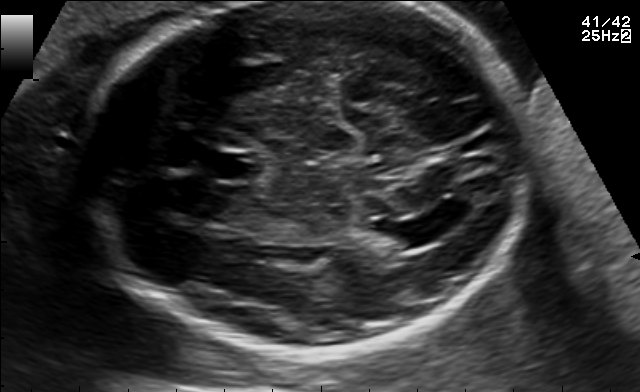
Fetal brain, trans-ventricular plane. Locate the lateral ventricle.

Lateral ventricle: [377,211,445,258]